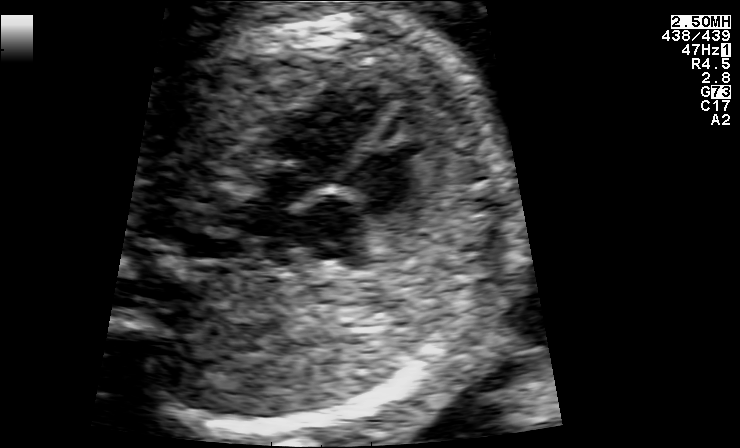
This is a 2D ultrasound frame. Does it show fetal abdomen, fetal brain, fetal femur, fetal thorax, maternal cervix, or other? If it's fetal brain and one of the three standard brain planes (trans-thalamic, trans-cerebellum, trans-ventricular), name which.

Fetal thorax